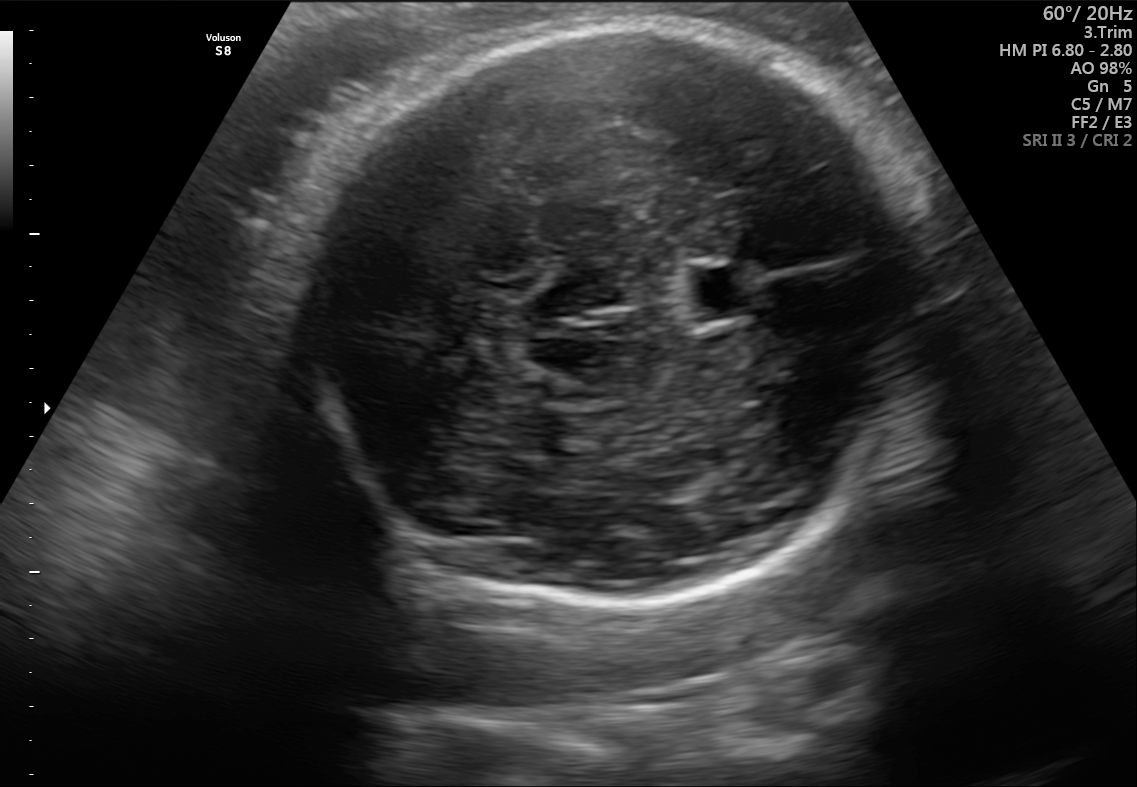
In this fetal brain, trans-thalamic plane, give bounding boxes for the head outline, cavum septum pellucidum (CSP), and lateral ventricle (LV), where visible.

Head: [294,29,933,608]
CSP: [682,260,767,325]